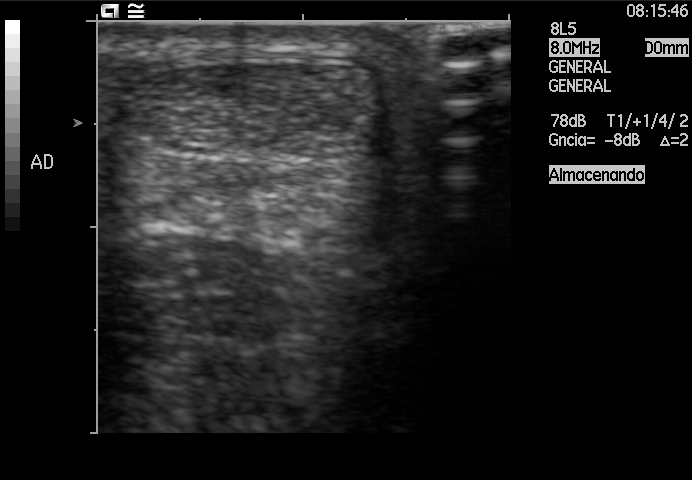
Classify this ultrasound image as one of these — fetal abdomen, fetal brain, fetal femur, fetal thorax, maternal cervix, or other. If it's fetal brain and one of the three standard brain planes (trans-thalamic, trans-cerebellum, trans-ventricular), name which.

Other